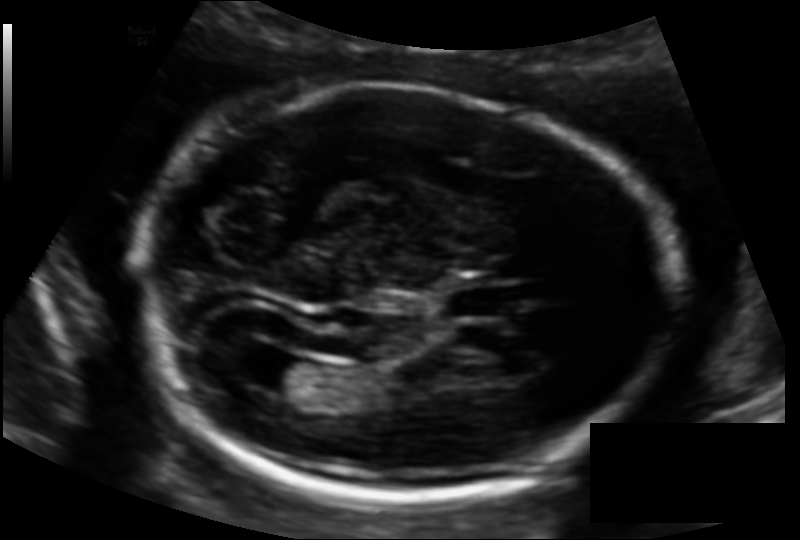
In this fetal head ultrasound, give the bounding box of the lateral ventricle. Image width: 103.6 mm.

[250,347,322,403]